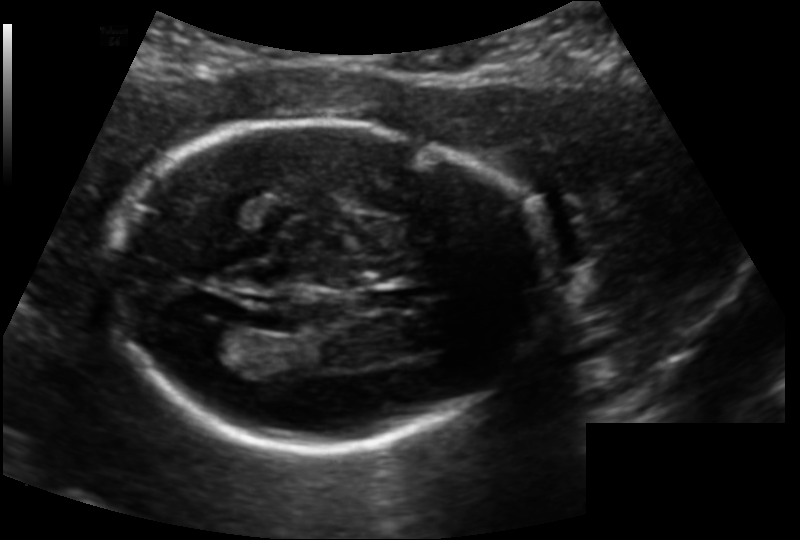
Fetal head ultrasound. Image width: 111.5 mm. Where is the cavum septum pellucidum?

CSP bounding box: [367,289,418,310]